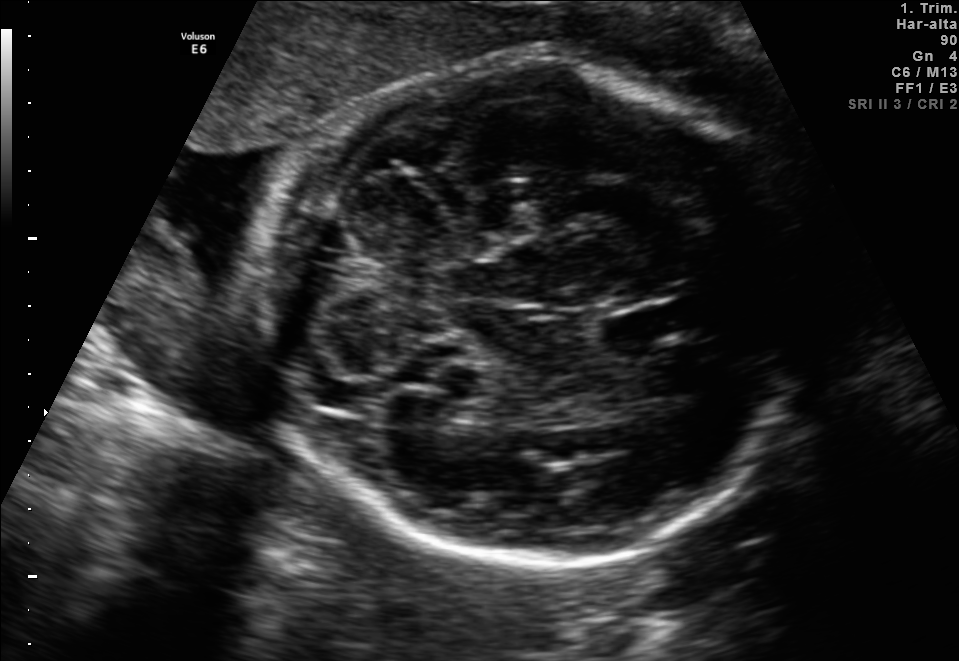
Fetal brain, trans-cerebellum plane. Locate the fetal head and, if visible, the cavum septum pellucidum (CSP) and lateral ventricle (LV). Give bounding boxes as [x1,y1,x2,y2].

Head: [251,51,798,568]
CSP: [594,299,681,354]